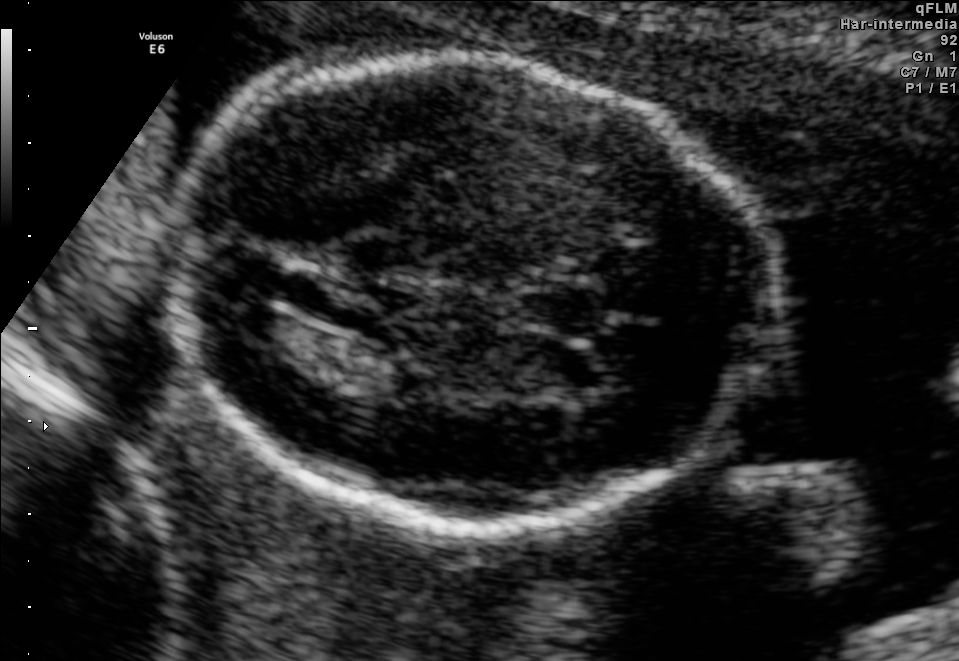
In this fetal brain, trans-thalamic plane, give the bounding box of the cavum septum pellucidum.

[519,284,603,334]